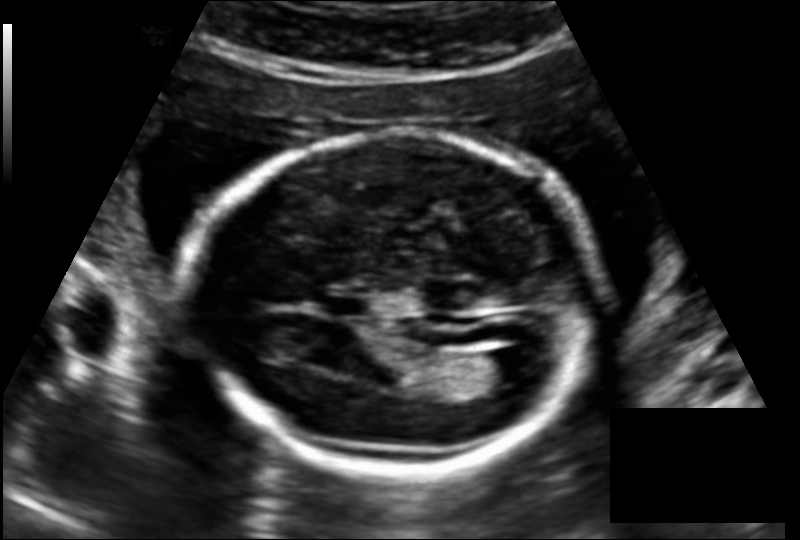
In this fetal head ultrasound, give the bounding box of the fetal head. Image width: 115.9 mm.

[191,131,602,473]